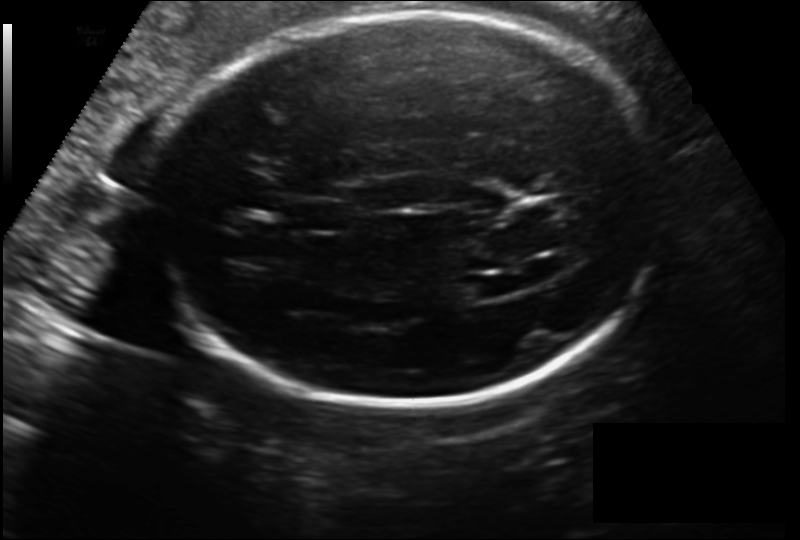
Fetal head ultrasound. Image width: 149.1 mm. Locate the fetal head and, if visible, the cavum septum pellucidum (CSP) and lateral ventricle (LV). Give bounding boxes as [x1,y1,x2,y2].

Head: [148,14,662,405]
CSP: [291,198,351,235]
Lateral ventricle: [447,274,501,305]